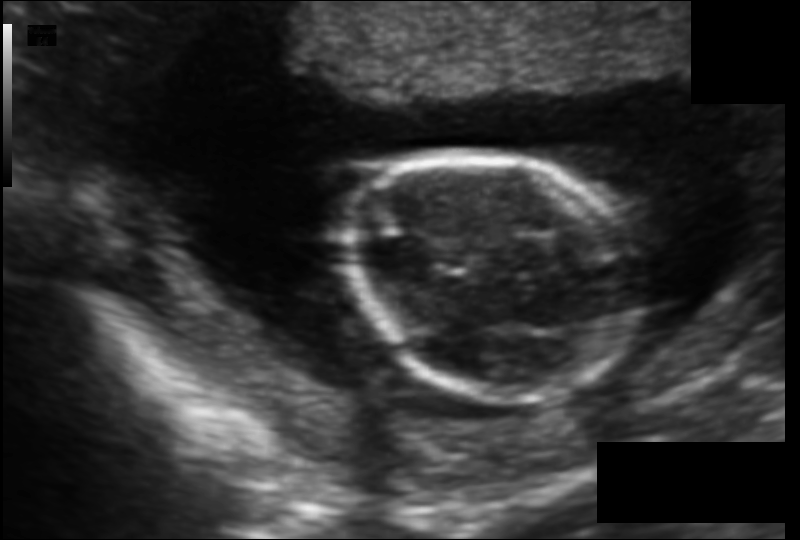
Fetal head ultrasound. Image width: 92.1 mm. Locate the fetal head and, if visible, the cavum septum pellucidum (CSP) and lateral ventricle (LV). Give bounding boxes as [x1,y1,x2,y2].

Head: [347,149,643,403]